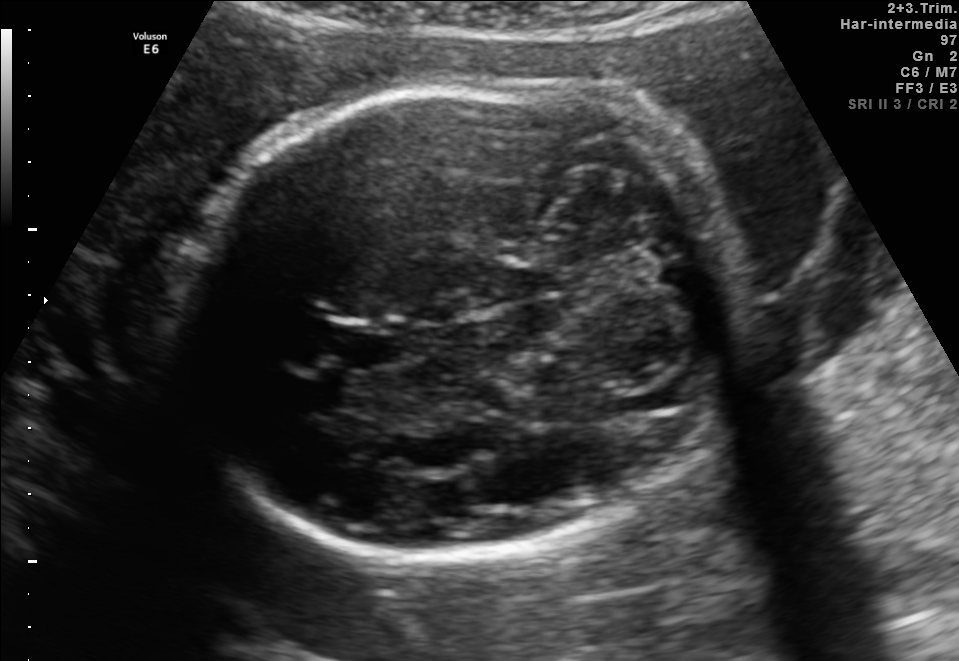
Fetal brain, trans-cerebellum plane. Locate the fetal head and, if visible, the cavum septum pellucidum (CSP) and lateral ventricle (LV). Give bounding boxes as [x1,y1,x2,y2].

Head: [174,77,739,558]
CSP: [317,318,397,371]